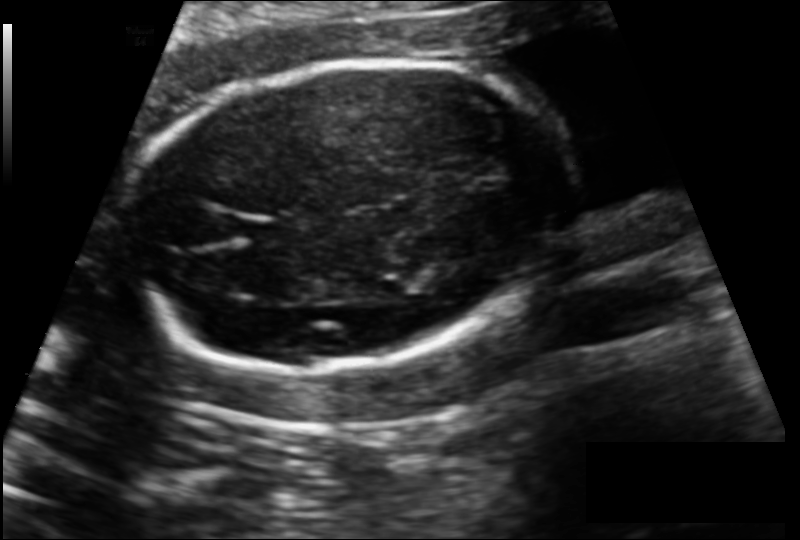
Measure the fetal head circumference shown in this ultrasound image. Image width: 111.1 mm.

Head circumference: 166.2 mm.